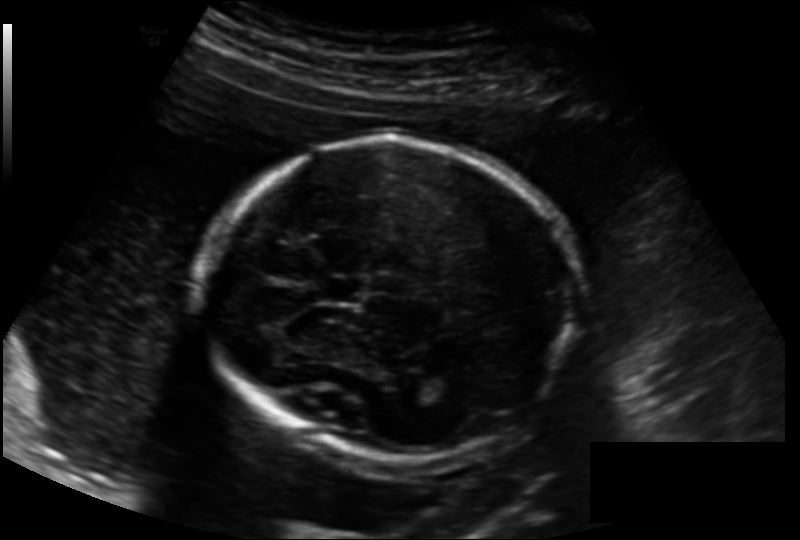
Fetal head ultrasound. Image width: 126.5 mm. Where is the fetal head?

Head bounding box: [198,141,574,459]